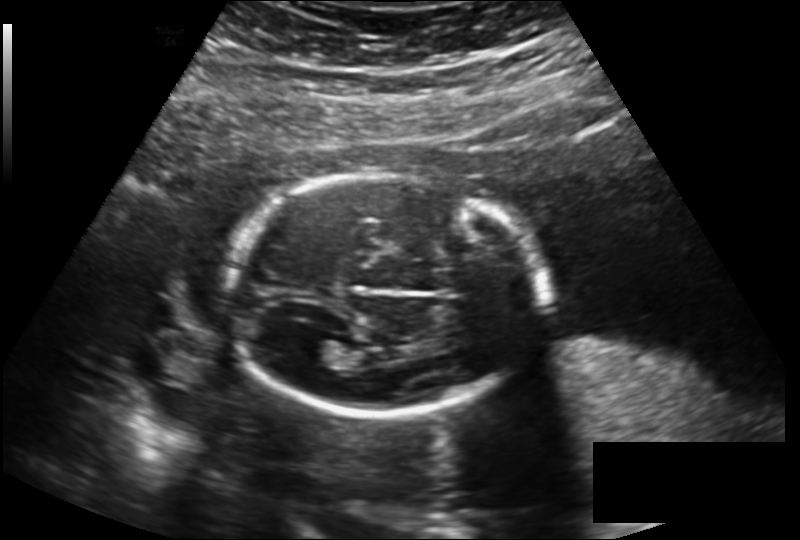
In this fetal head ultrasound, give the bounding box of the fetal head. Image width: 150.8 mm.

[224,173,546,413]